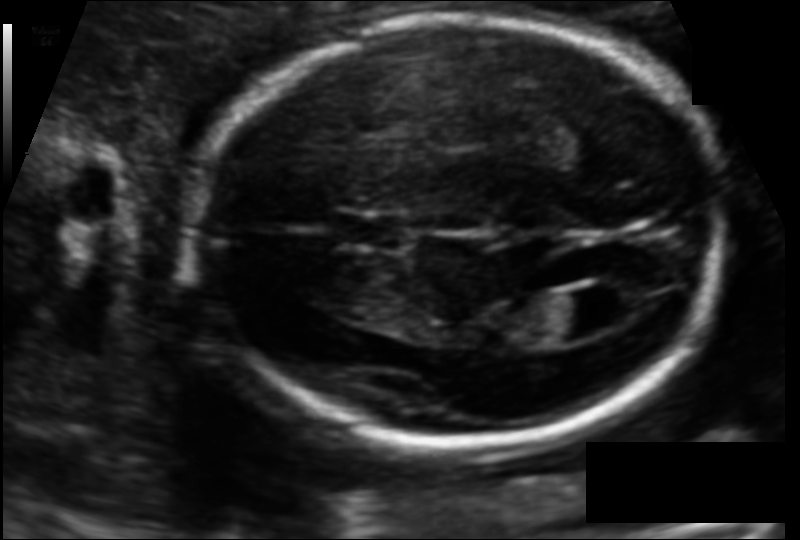
In this fetal head ultrasound, give bounding boxes for the head outline, cavum septum pellucidum (CSP), and lateral ventricle (LV), where visible. Image width: 90.0 mm.

Head: [195,16,718,446]
CSP: [335,211,404,250]
Lateral ventricle: [543,281,630,345]